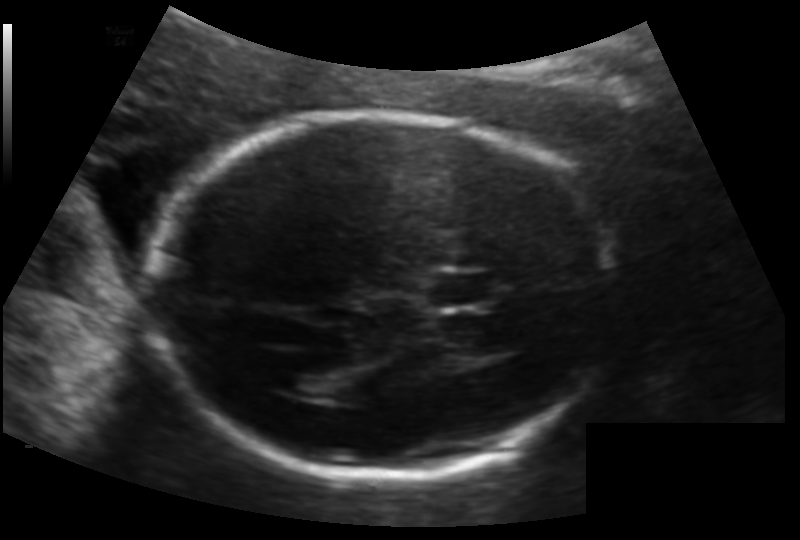
Fetal head ultrasound. Image width: 106.4 mm. Give [x1,y1,x2,y2] bounding boxes for each visible structure among: fetal head, CSP, LV.

Head: [157,113,618,481]
CSP: [425,268,498,310]
Lateral ventricle: [276,369,330,398]